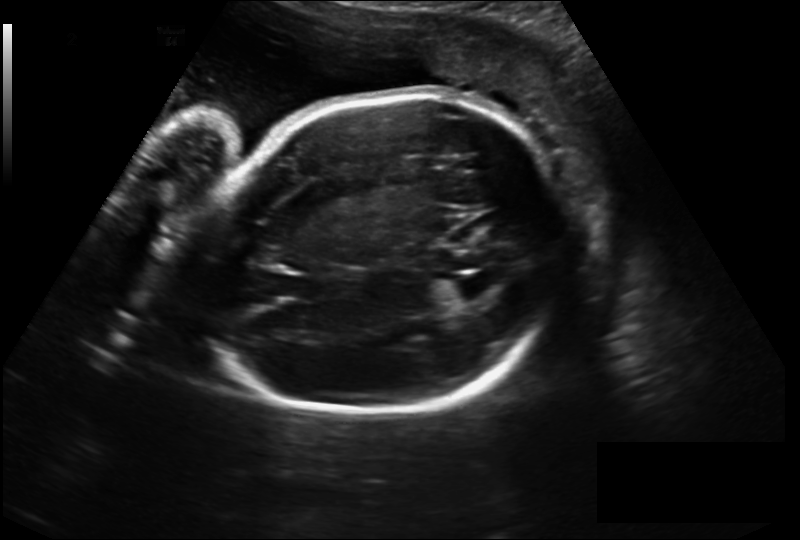
Estimate the fetal head circumference from this 2D ultrasound. Image width: 184.2 mm.

Head circumference: 258.1 mm.